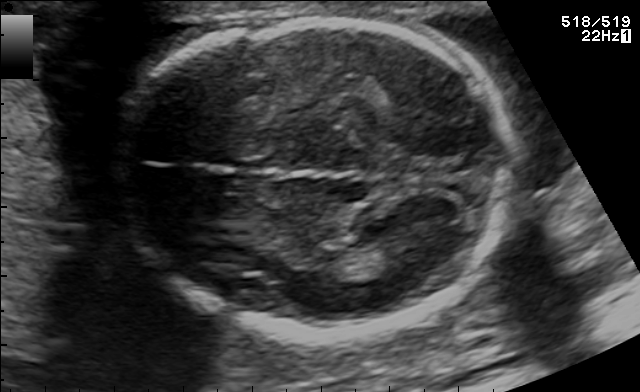
In this fetal brain, trans-thalamic plane, give bounding boxes for the head outline, cavum septum pellucidum (CSP), and lateral ventricle (LV), where visible.

Head: [121,17,514,335]